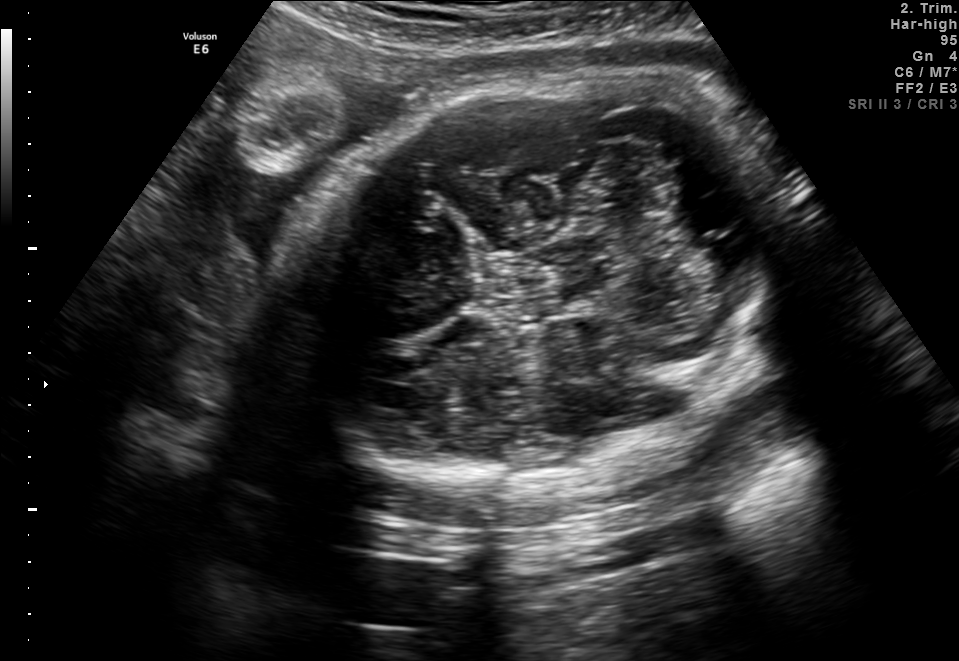
Fetal brain, trans-cerebellum plane. Locate the fetal head.

Head: [286,73,805,490]